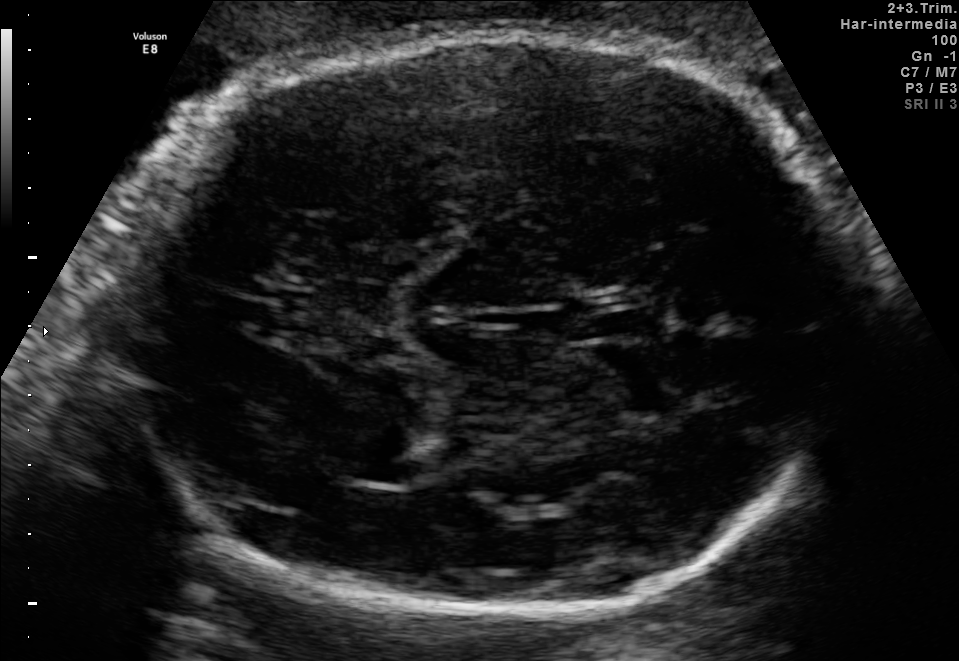
Fetal brain, trans-thalamic plane. Locate the cavum septum pellucidum.

CSP: [581,307,639,342]